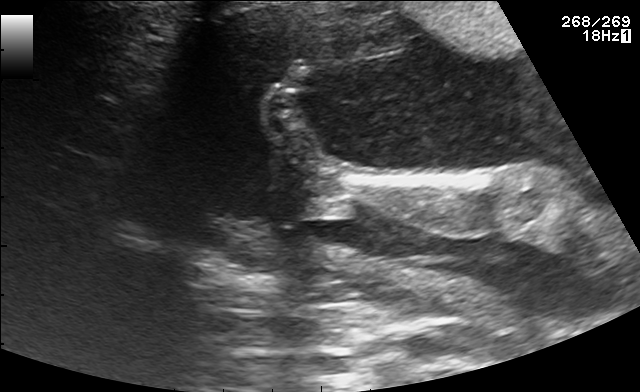
Classify this ultrasound image as one of these — fetal abdomen, fetal brain, fetal femur, fetal thorax, maternal cervix, or other. If it's fetal brain and one of the three standard brain planes (trans-thalamic, trans-cerebellum, trans-ventricular), name which.

Other